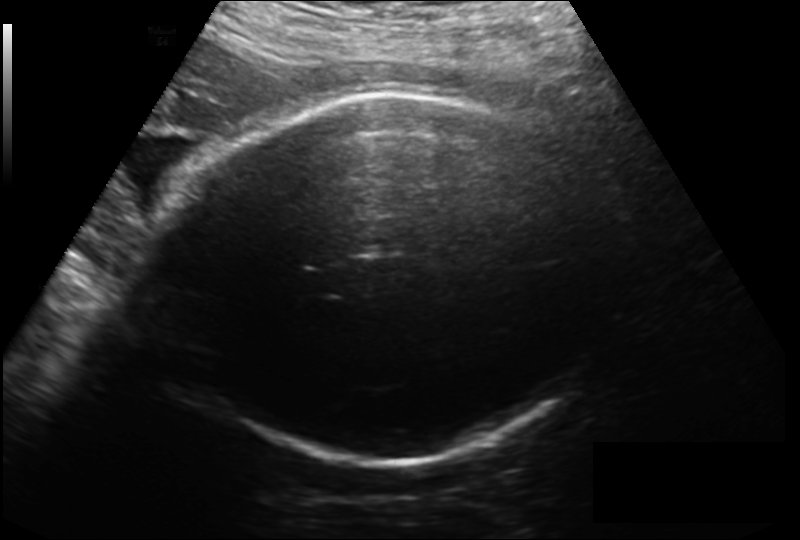
Estimate the fetal head circumference from this 2D ultrasound. Image width: 171.5 mm.

Head circumference: 286.4 mm.